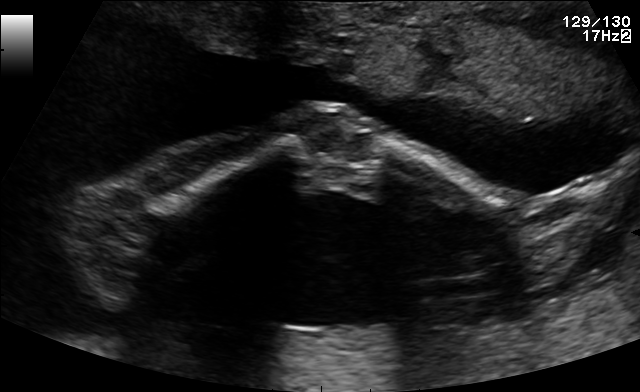
Classify this ultrasound image as one of these — fetal abdomen, fetal brain, fetal femur, fetal thorax, maternal cervix, or other. If it's fetal brain and one of the three standard brain planes (trans-thalamic, trans-cerebellum, trans-ventricular), name which.

Fetal femur